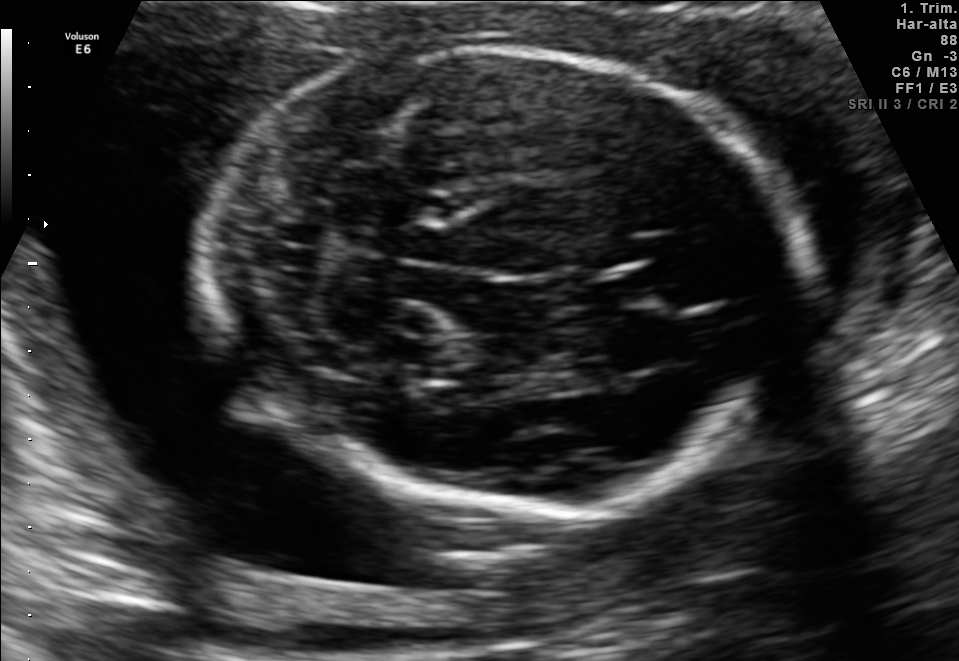
In this fetal brain, trans-cerebellum plane, give the bounding box of the fetal head.

[200,50,793,505]